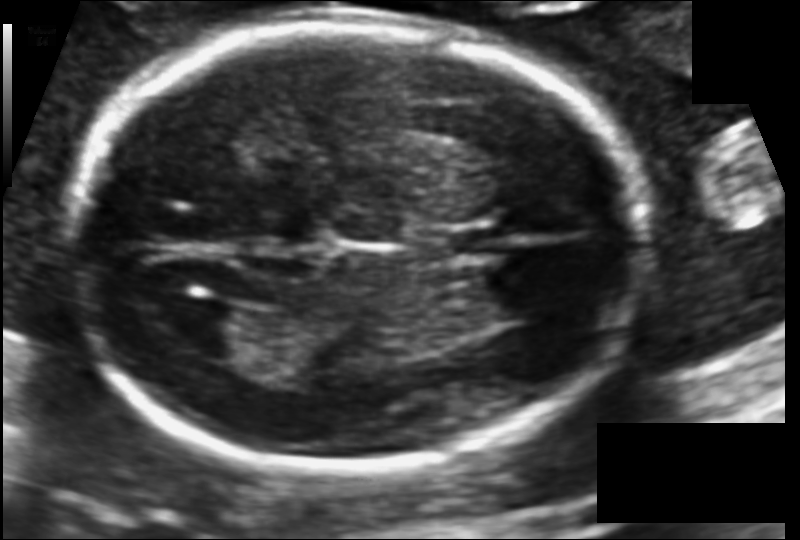
From this fetal ultrasound, estimate the head circumference (image width 90.1 mm).

Head circumference: 184.4 mm.